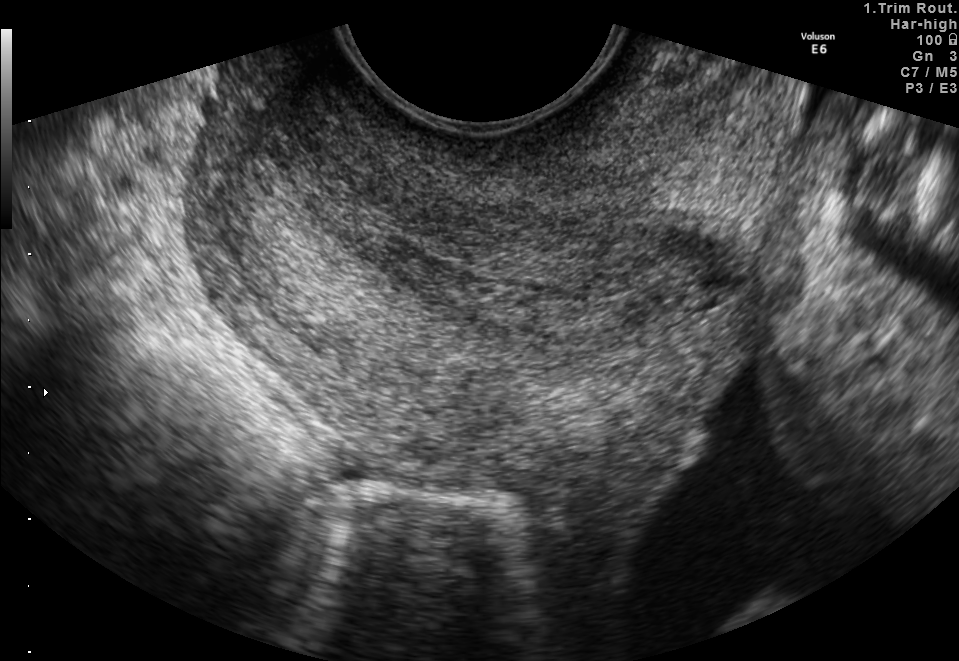
Classify this ultrasound image as one of these — fetal abdomen, fetal brain, fetal femur, fetal thorax, maternal cervix, or other. If it's fetal brain and one of the three standard brain planes (trans-thalamic, trans-cerebellum, trans-ventricular), name which.

Maternal cervix